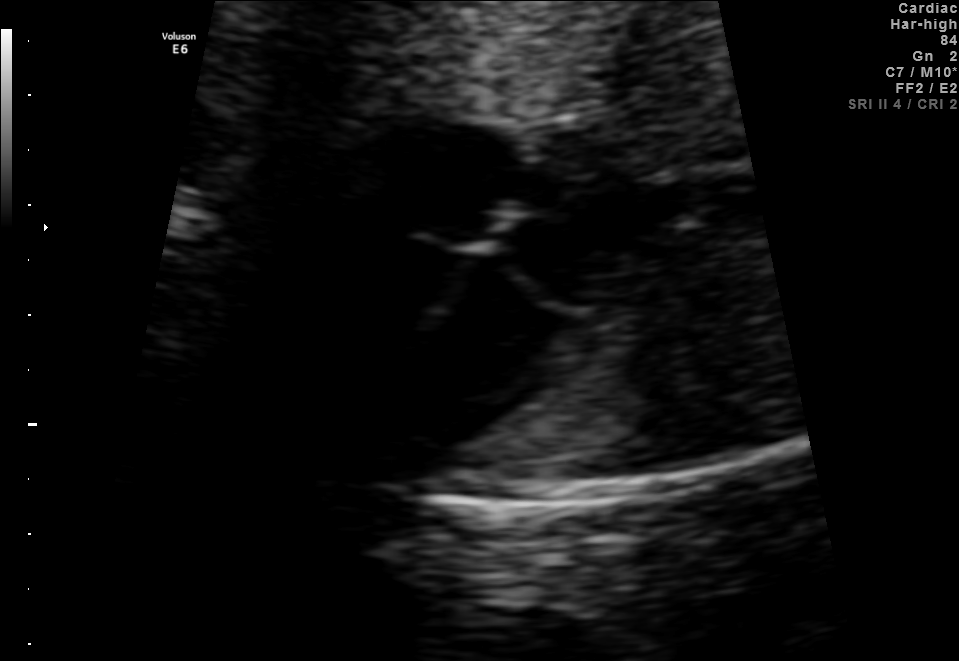
Identify the standard plane in this ultrasound image: fetal abdomen, fetal brain, fetal femur, fetal thorax, maternal cervix, or other. If it's fetal brain and one of the three standard brain planes (trans-thalamic, trans-cerebellum, trans-ventricular), name which.

Fetal thorax